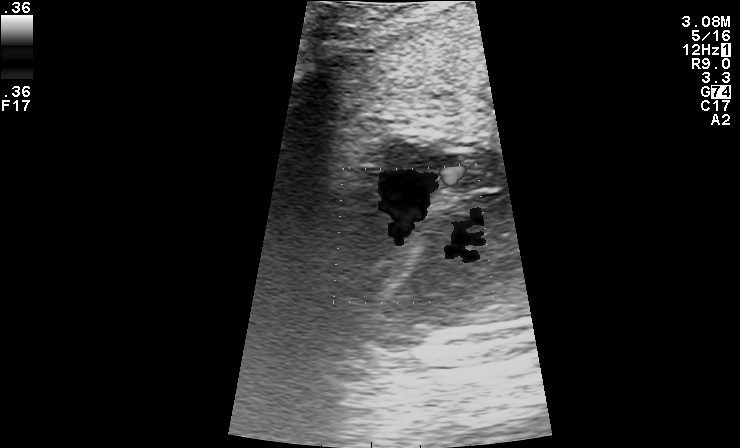
Identify the standard plane in this ultrasound image: fetal abdomen, fetal brain, fetal femur, fetal thorax, maternal cervix, or other. If it's fetal brain and one of the three standard brain planes (trans-thalamic, trans-cerebellum, trans-ventricular), name which.

Other